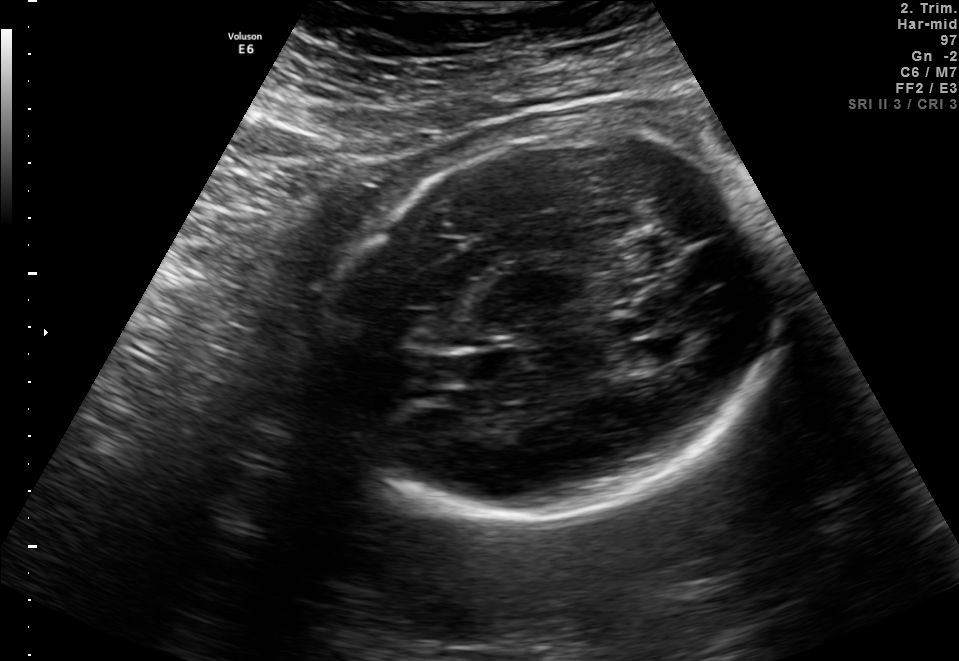
In this fetal brain, trans-ventricular plane, give the bounding box of the fetal head.

[317,127,790,526]